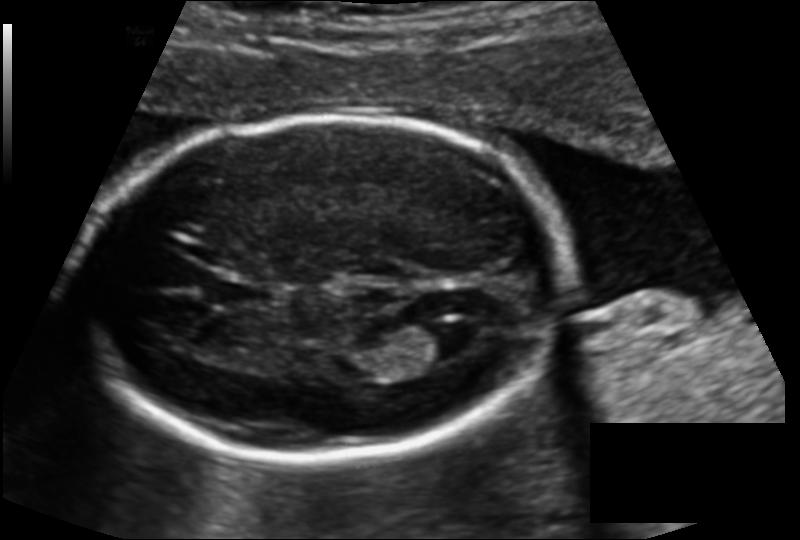
Fetal head ultrasound. Image width: 109.1 mm. Where is the fetal head?

Head bounding box: [74,114,562,462]